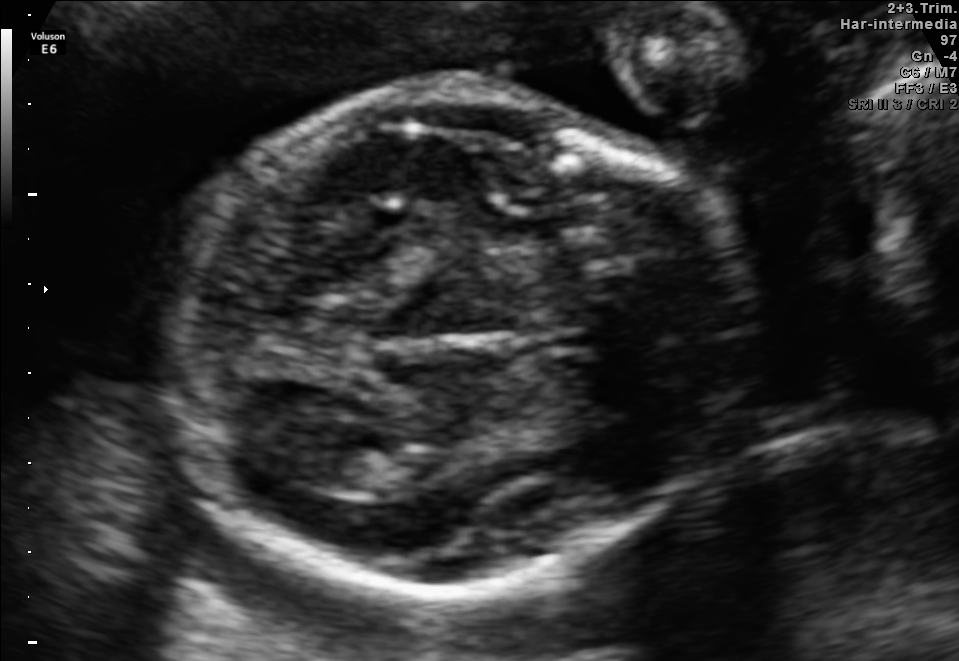
Fetal brain, trans-thalamic plane. Locate the fetal head.

Head: [161,90,758,601]